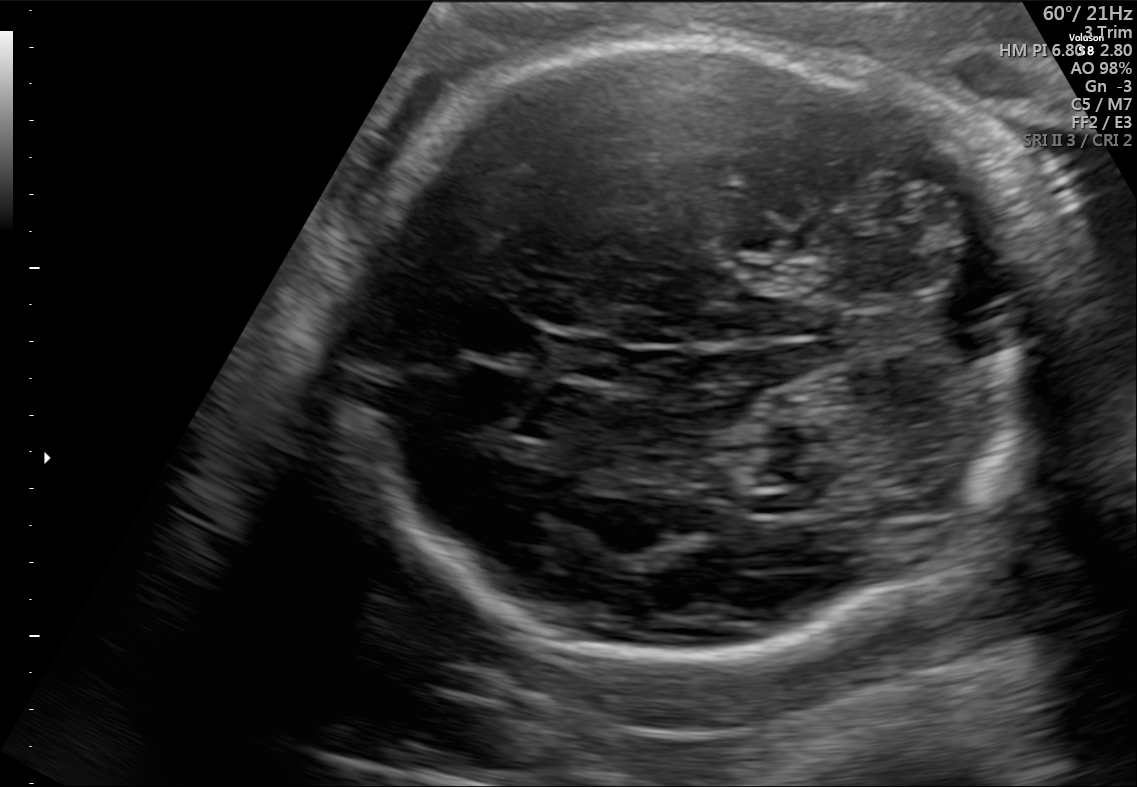
In this fetal brain, trans-cerebellum plane, give the bounding box of the fetal head.

[345,42,1034,655]